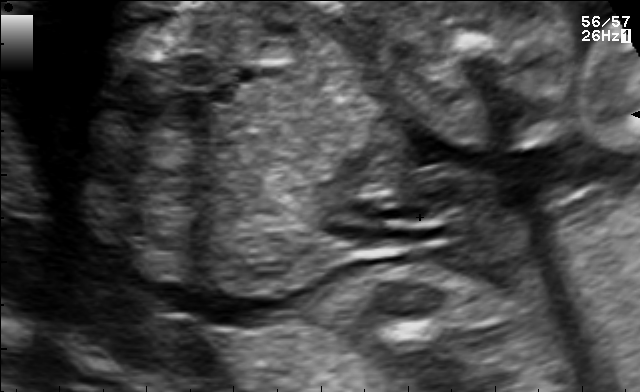
Classify this ultrasound image as one of these — fetal abdomen, fetal brain, fetal femur, fetal thorax, maternal cervix, or other. If it's fetal brain and one of the three standard brain planes (trans-thalamic, trans-cerebellum, trans-ventricular), name which.

Other